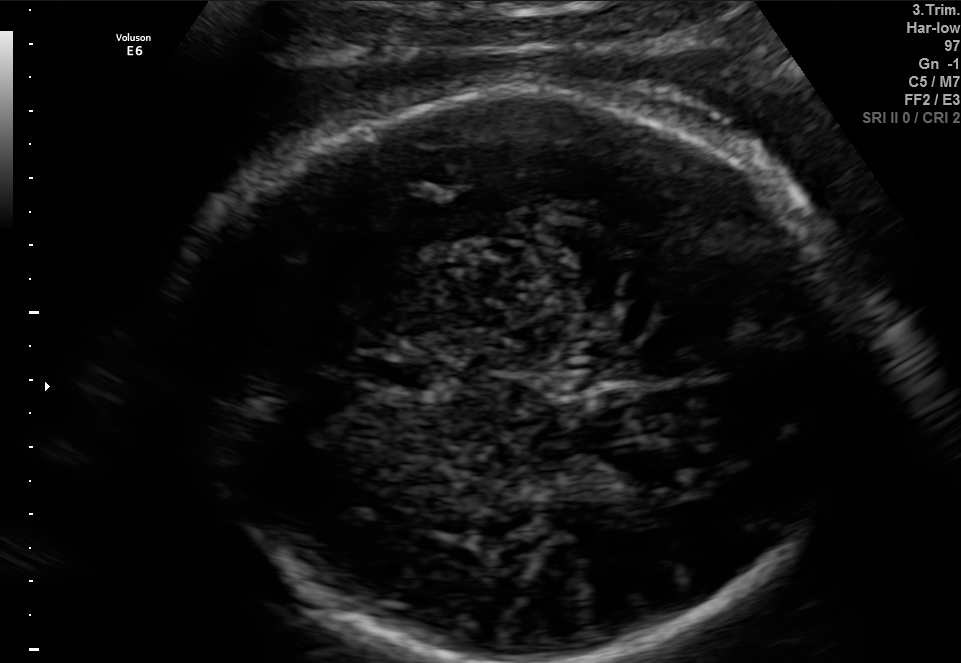
Fetal brain, trans-thalamic plane. Give [x1,y1,x2,y2] bounding boxes for each visible structure among: fetal head, CSP, LV.

Head: [163,95,864,660]
CSP: [364,353,441,394]